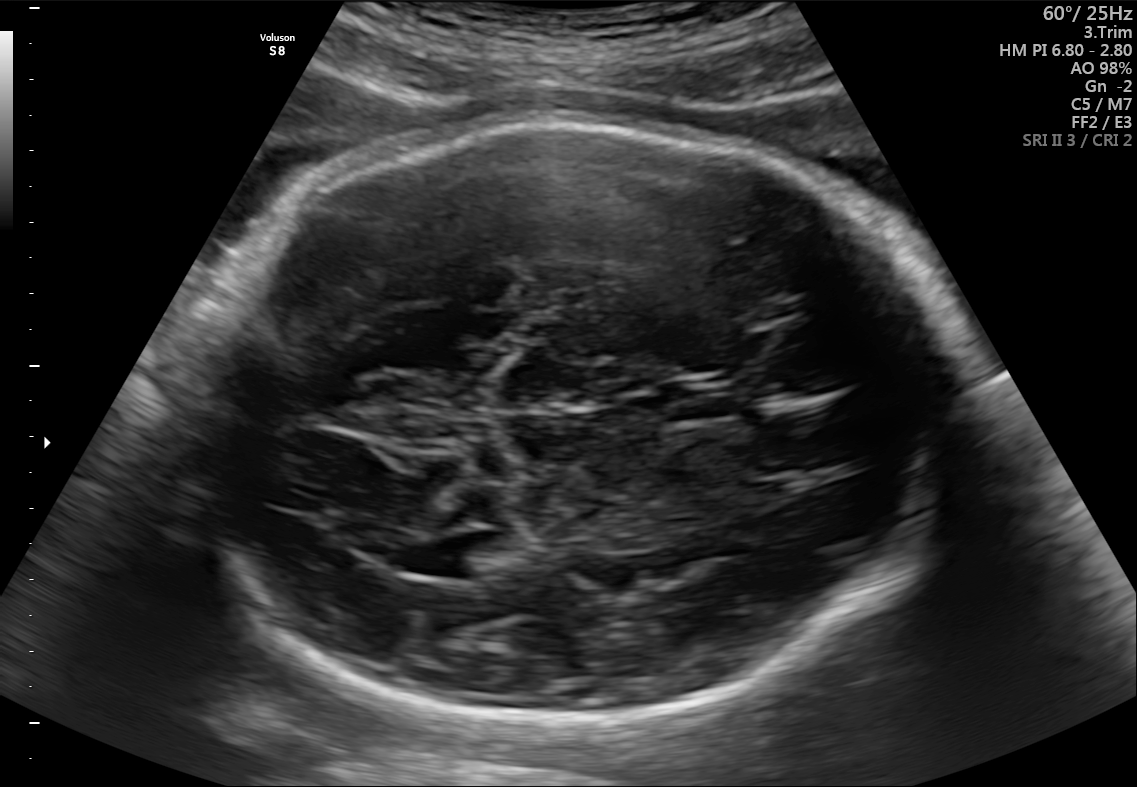
Fetal brain, trans-ventricular plane. Where is the fetal head?

Head bounding box: [179,111,965,729]